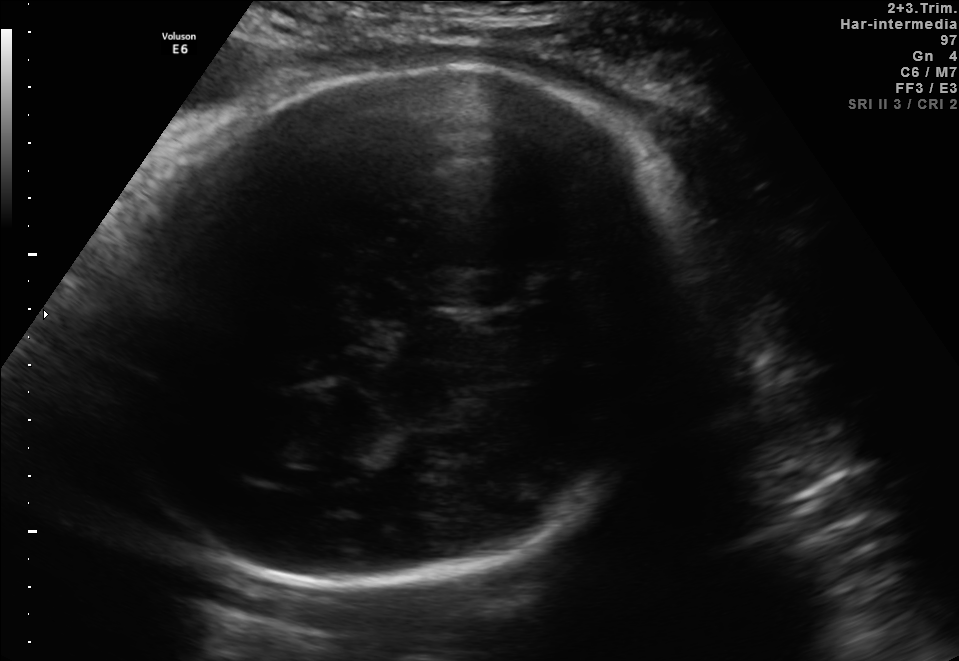
Fetal brain, trans-thalamic plane. Where is the fetal head?

Head bounding box: [74,70,705,583]